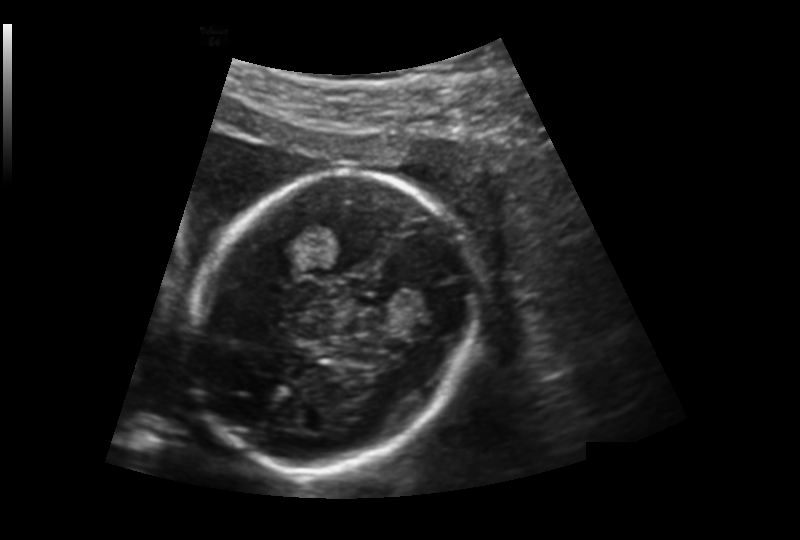
Fetal head ultrasound. Image width: 140.4 mm. Where is the fetal head?

Head bounding box: [186,171,469,467]